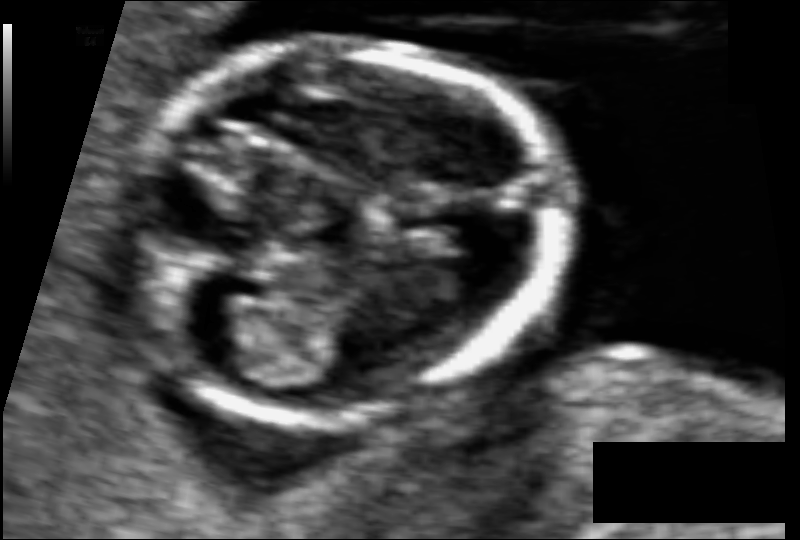
Fetal head ultrasound. Image width: 47.6 mm. Locate the fetal head and, if visible, the cavum septum pellucidum (CSP) and lateral ventricle (LV). Give bounding boxes as [x1,y1,x2,y2].

Head: [118,44,551,421]